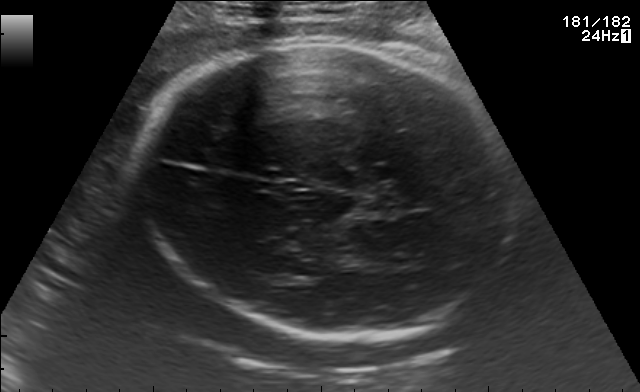
Fetal brain, trans-thalamic plane. Locate the fetal head and, if visible, the cavum septum pellucidum (CSP) and lateral ventricle (LV). Give bounding boxes as [x1,y1,x2,y2].

Head: [138,41,511,336]